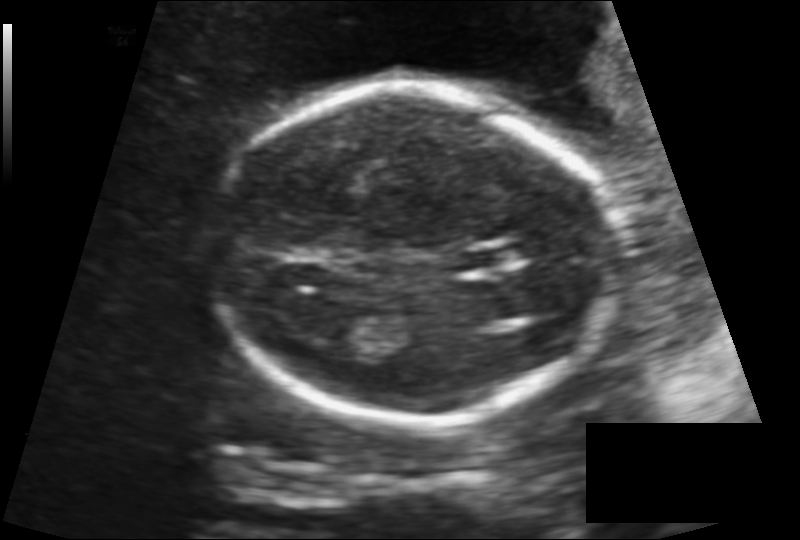
Fetal head ultrasound. Image width: 110.1 mm. Where is the cavum septum pellucidum?

CSP bounding box: [456,241,522,275]